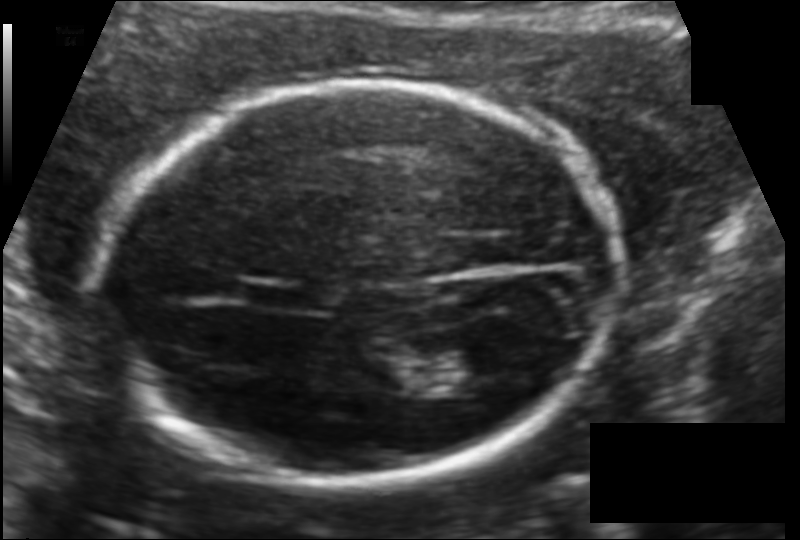
Measure the fetal head circumference shown in this ultrasound image. Image width: 96.7 mm.

Head circumference: 182.2 mm.